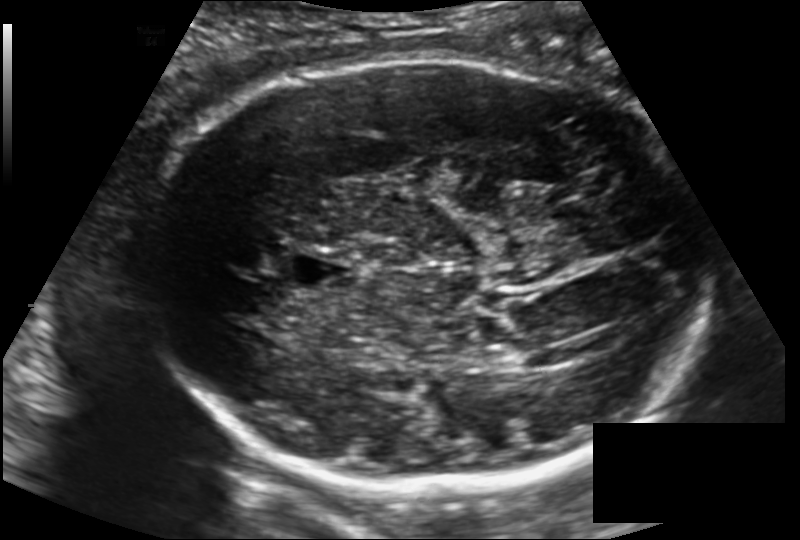
Fetal head ultrasound. Image width: 136.5 mm. Locate the fetal head.

Head: [137,59,710,486]